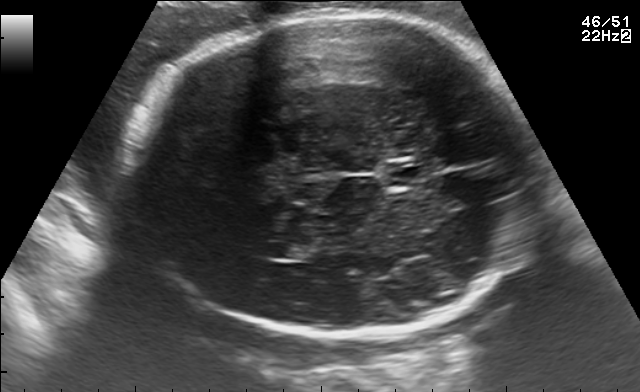
Classify this ultrasound image as one of these — fetal abdomen, fetal brain, fetal femur, fetal thorax, maternal cervix, or other. If it's fetal brain and one of the three standard brain planes (trans-thalamic, trans-cerebellum, trans-ventricular), name which.

Fetal brain (trans-thalamic plane)